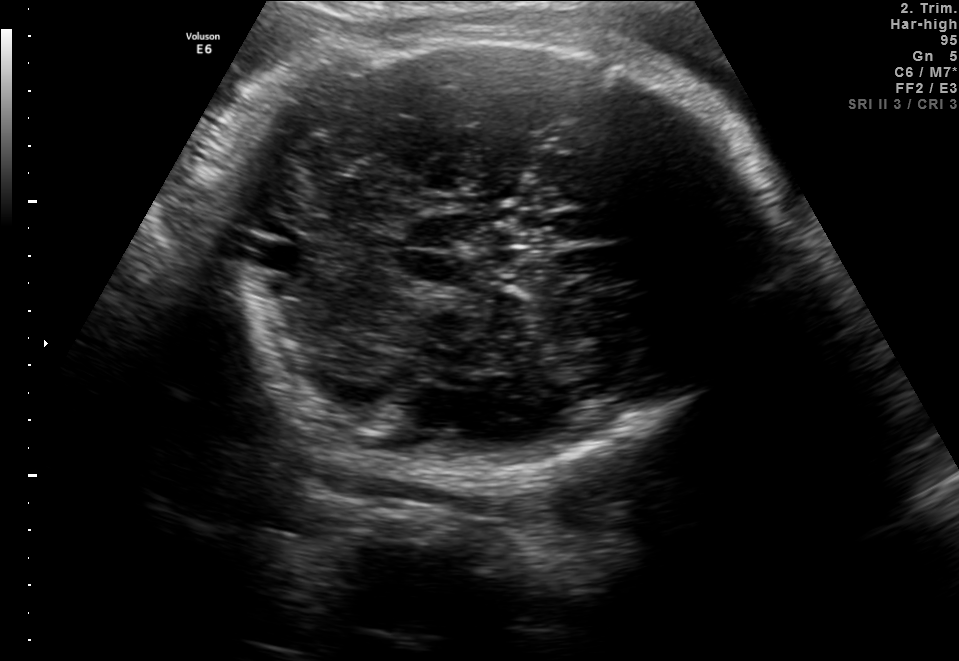
Fetal brain, trans-cerebellum plane. Give [x1,y1,x2,y2] bounding boxes for each visible structure among: fetal head, CSP, LV.

Head: [217,28,778,475]